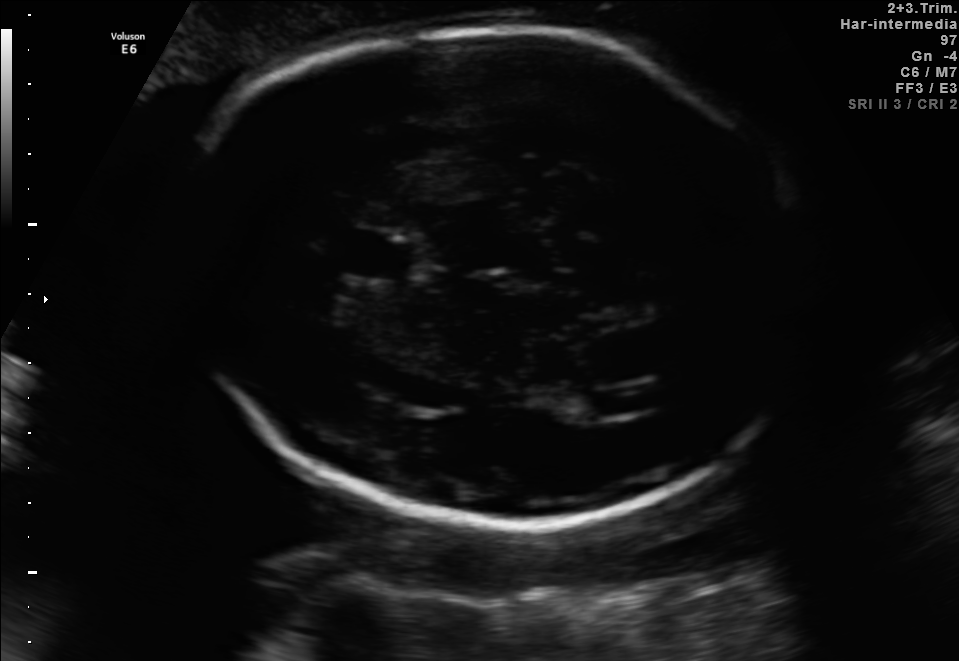
Fetal brain, trans-ventricular plane. Locate the fetal head.

Head: [160,14,831,533]